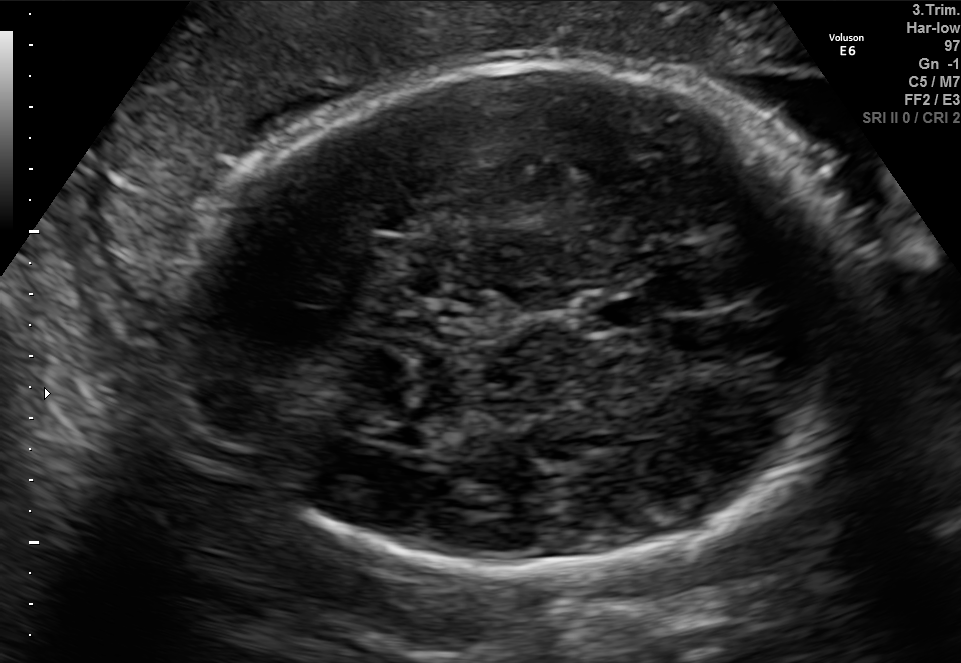
This is a 2D ultrasound frame. Does it show fetal abdomen, fetal brain, fetal femur, fetal thorax, maternal cervix, or other? If it's fetal brain and one of the three standard brain planes (trans-thalamic, trans-cerebellum, trans-ventricular), name which.

Fetal brain (trans-thalamic plane)